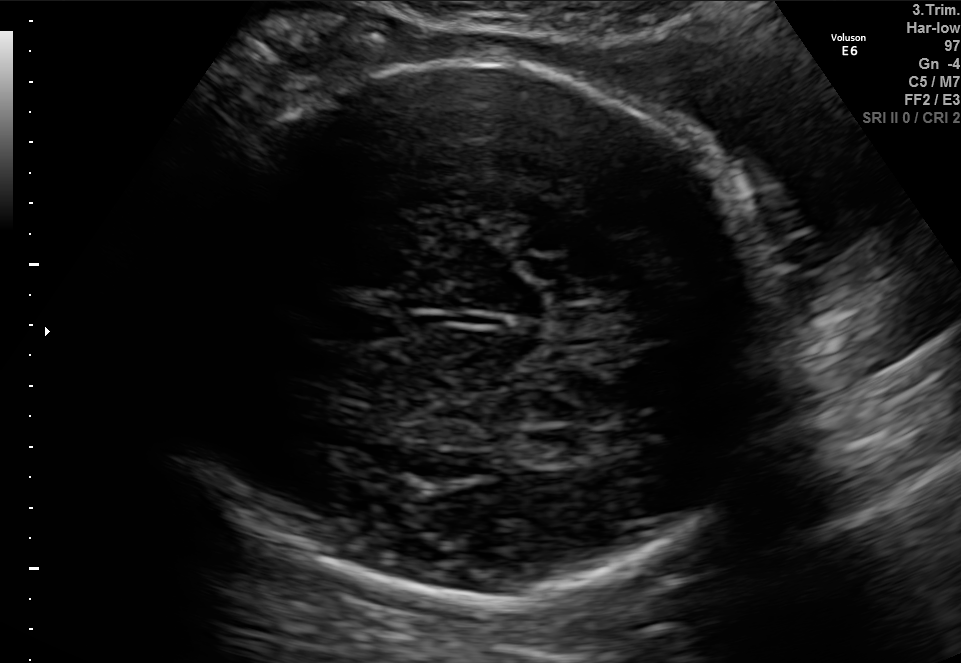
Identify the standard plane in this ultrasound image: fetal abdomen, fetal brain, fetal femur, fetal thorax, maternal cervix, or other. If it's fetal brain and one of the three standard brain planes (trans-thalamic, trans-cerebellum, trans-ventricular), name which.

Fetal brain (trans-thalamic plane)